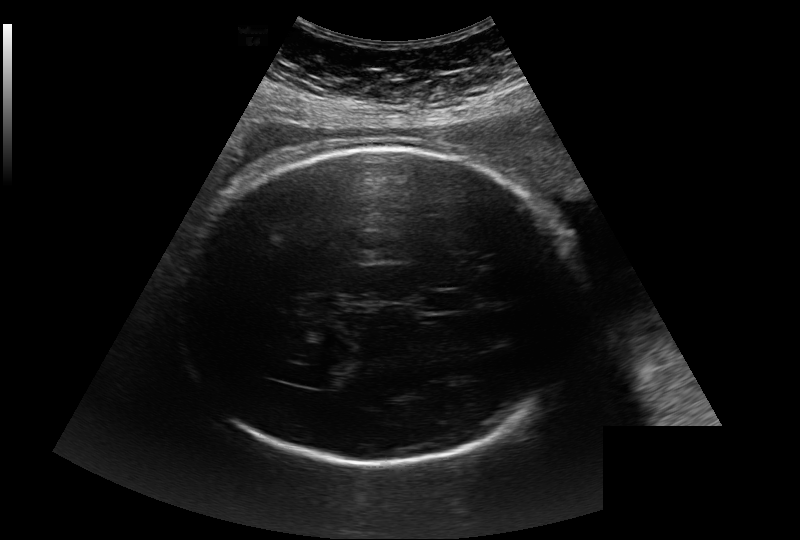
Fetal head ultrasound. Image width: 227.4 mm. Locate the cavum septum pellucidum.

CSP: [418,288,475,314]